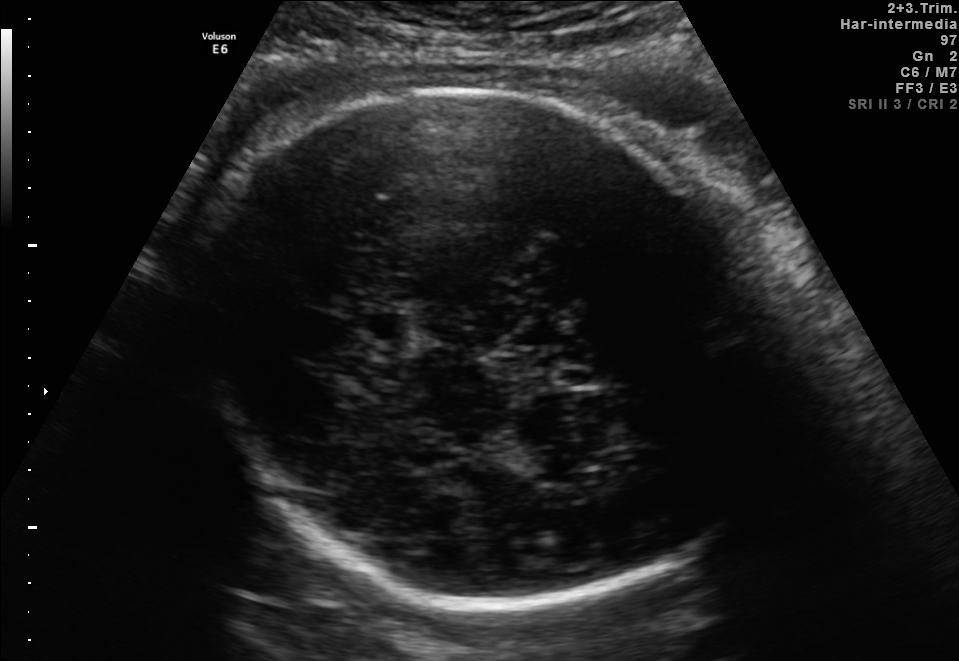
In this fetal brain, trans-thalamic plane, give the bounding box of the fetal head.

[195,91,766,608]